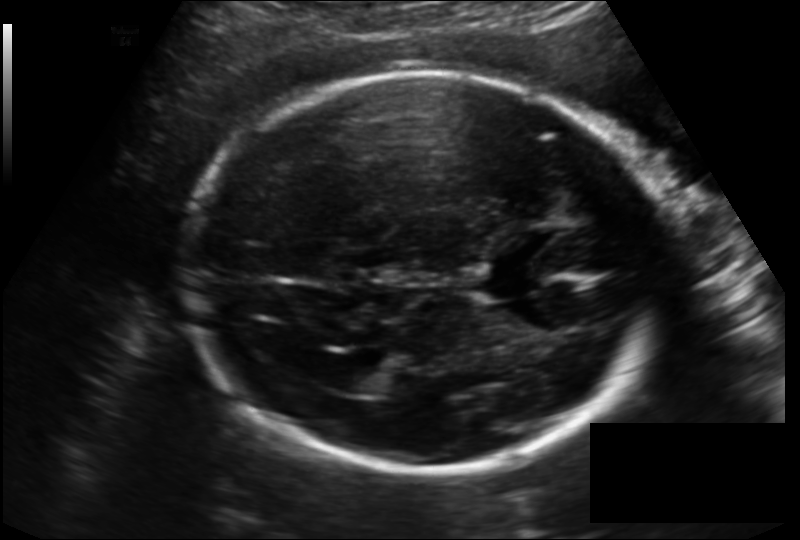
From this fetal ultrasound, estimate the head circumference (image width 133.1 mm).

Head circumference: 234.9 mm.